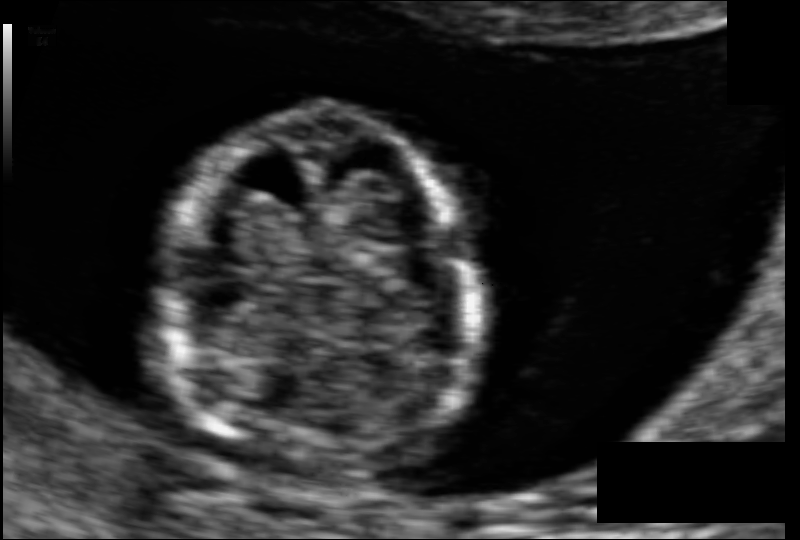
What is the fetal head circumference? Image width is 54.8 mm.

76.4 mm